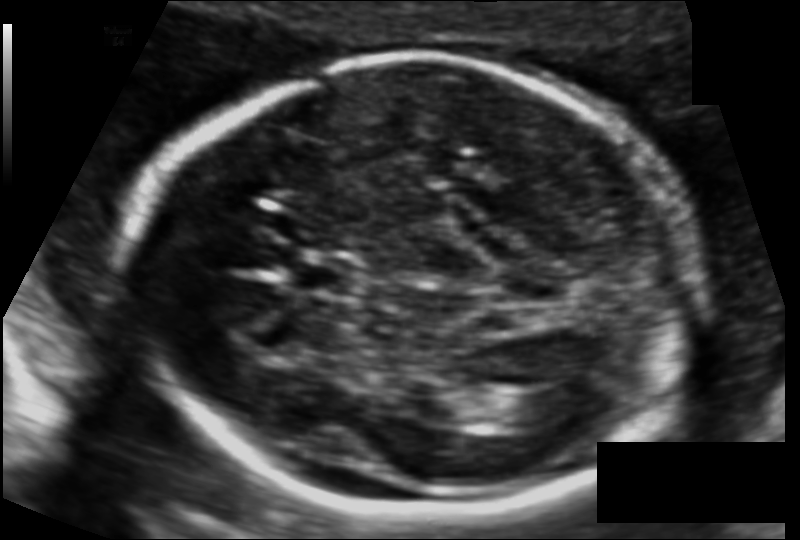
Fetal head ultrasound. Image width: 89.5 mm. Locate the fetal head and, if visible, the cavum septum pellucidum (CSP) and lateral ventricle (LV). Give bounding boxes as [x1,y1,x2,y2].

Head: [128,59,702,512]
CSP: [284,252,352,297]
Lateral ventricle: [523,378,591,425]